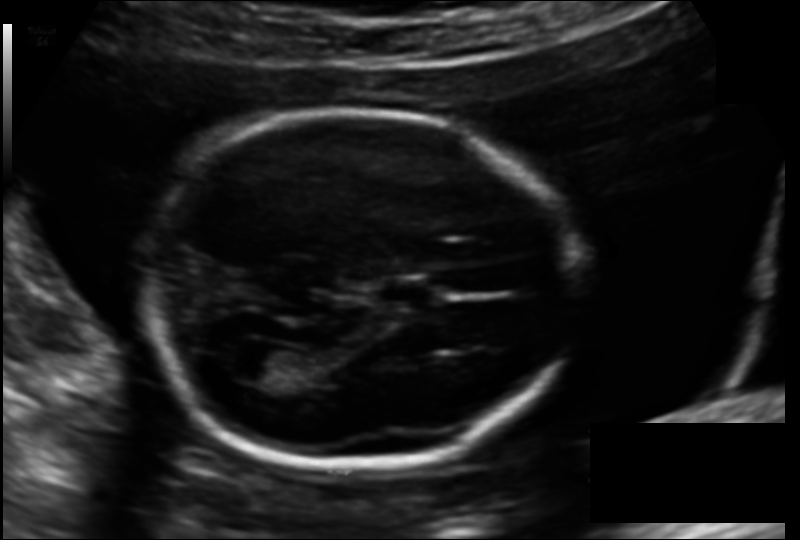
Fetal head ultrasound. Image width: 109.9 mm. Locate the fetal head and, if visible, the cavum septum pellucidum (CSP) and lateral ventricle (LV). Give bounding boxes as [x1,y1,x2,y2].

Head: [153,114,569,477]
CSP: [378,277,437,304]
Lateral ventricle: [234,349,284,381]